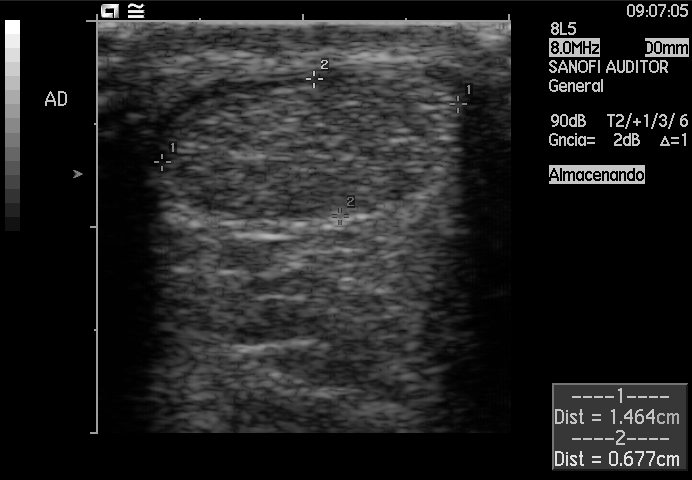
Identify the standard plane in this ultrasound image: fetal abdomen, fetal brain, fetal femur, fetal thorax, maternal cervix, or other. If it's fetal brain and one of the three standard brain planes (trans-thalamic, trans-cerebellum, trans-ventricular), name which.

Other